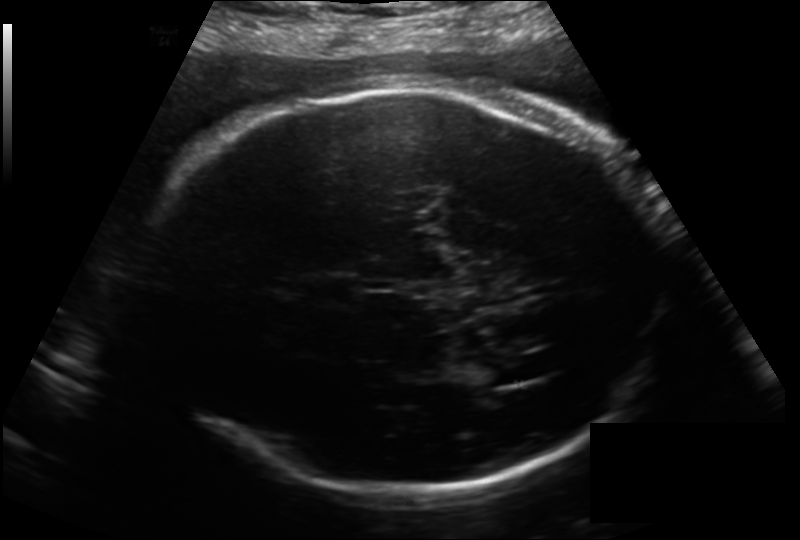
Fetal head ultrasound. Image width: 171.3 mm. Locate the cavum septum pellucidum.

CSP: [297,274,358,304]